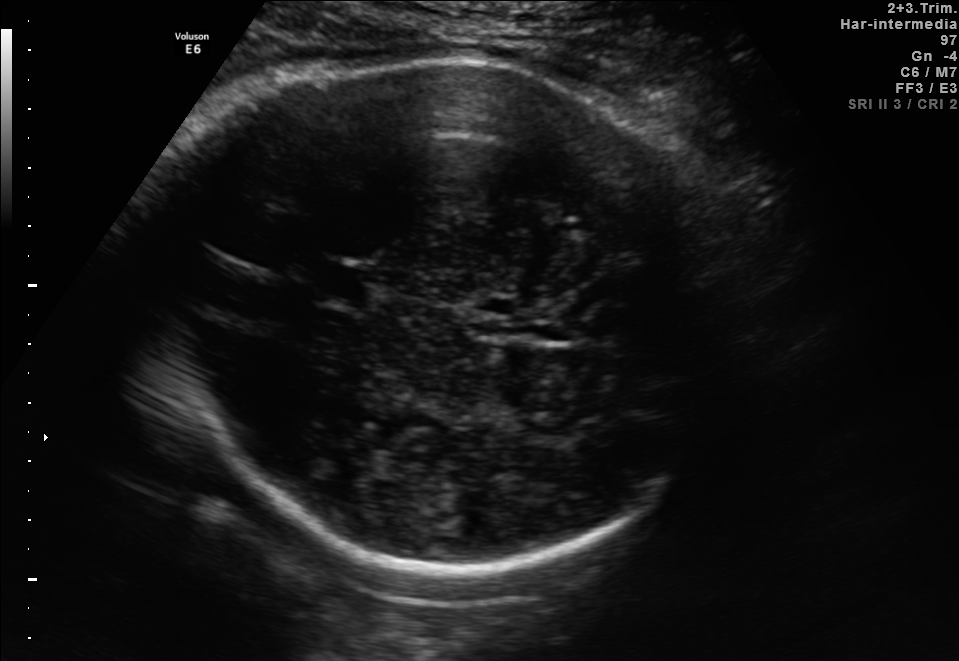
In this fetal brain, trans-thalamic plane, give the bounding box of the fetal head.

[126,56,733,573]